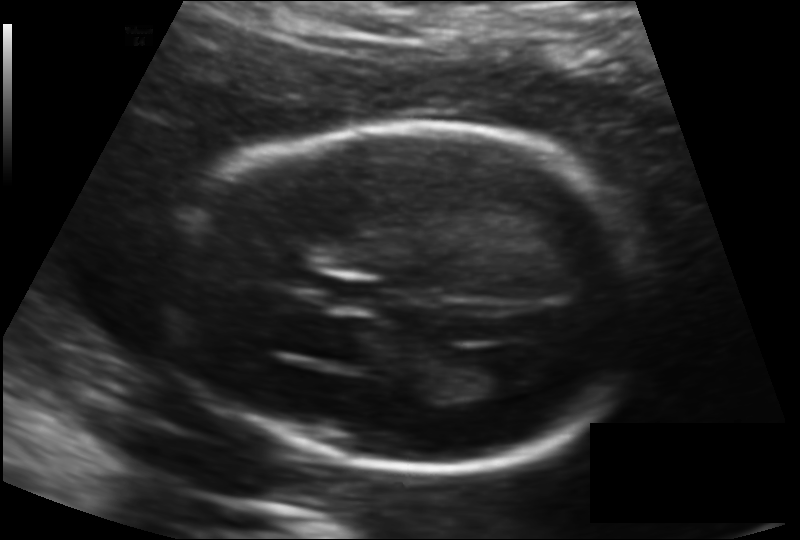
Estimate the fetal head circumference from this 2D ultrasound.

Head circumference: 178.4 mm (image width 108.1 mm).